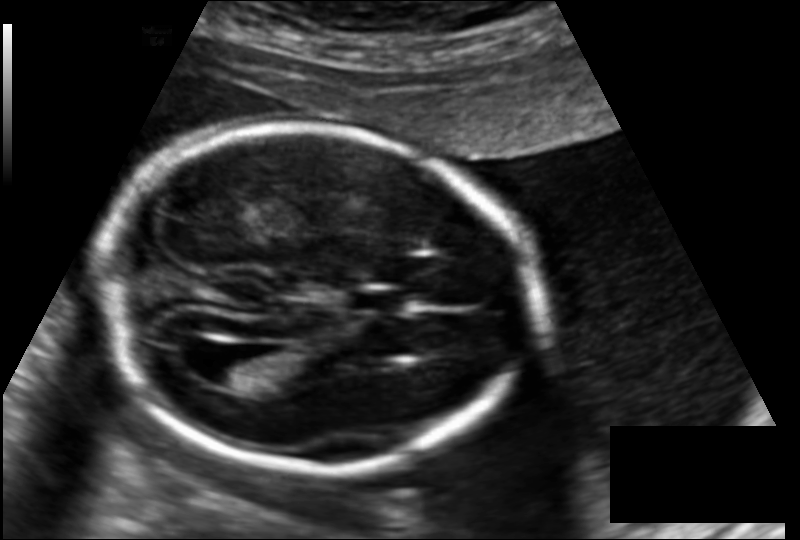
Fetal head ultrasound. Image width: 115.9 mm. Where is the fetal head?

Head bounding box: [96,126,536,470]